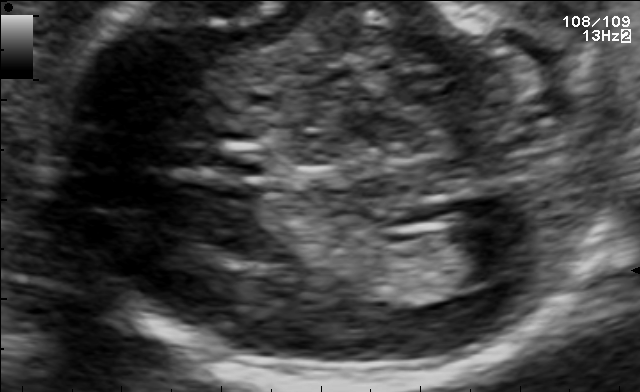
Fetal brain, trans-ventricular plane. Where is the cavum septum pellucidum?

CSP bounding box: [164,134,276,192]